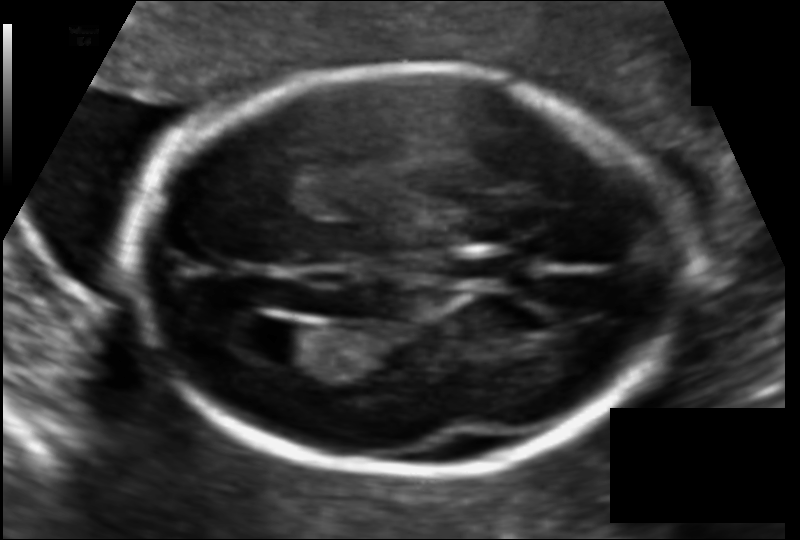
Estimate the fetal head circumference from this 2D ultrasound. Image width: 89.2 mm.

Head circumference: 176.2 mm.